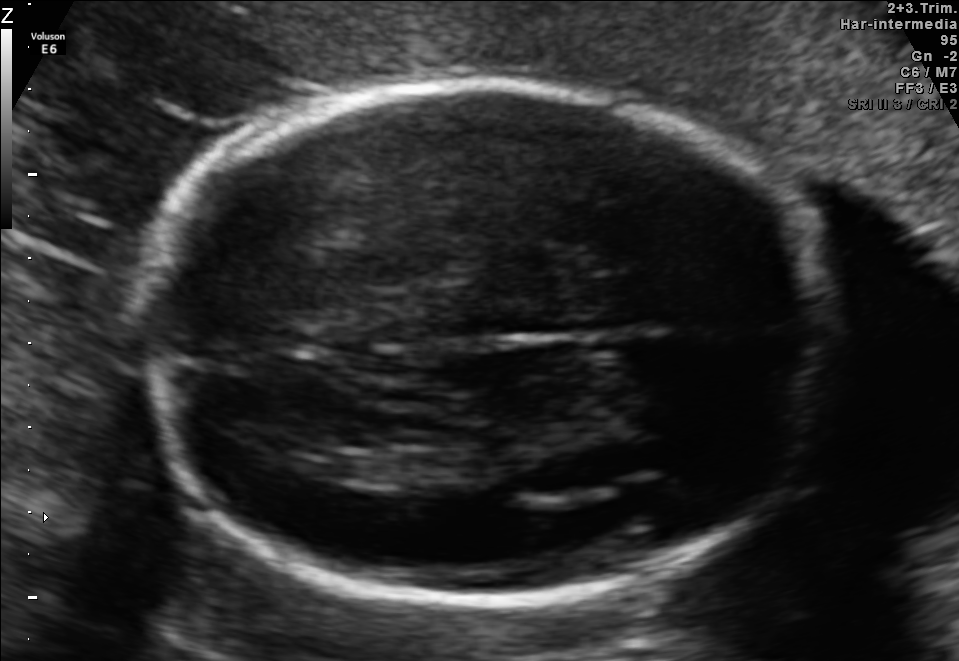
In this fetal brain, trans-thalamic plane, give the bounding box of the lateral ventricle.

[321,453,409,486]